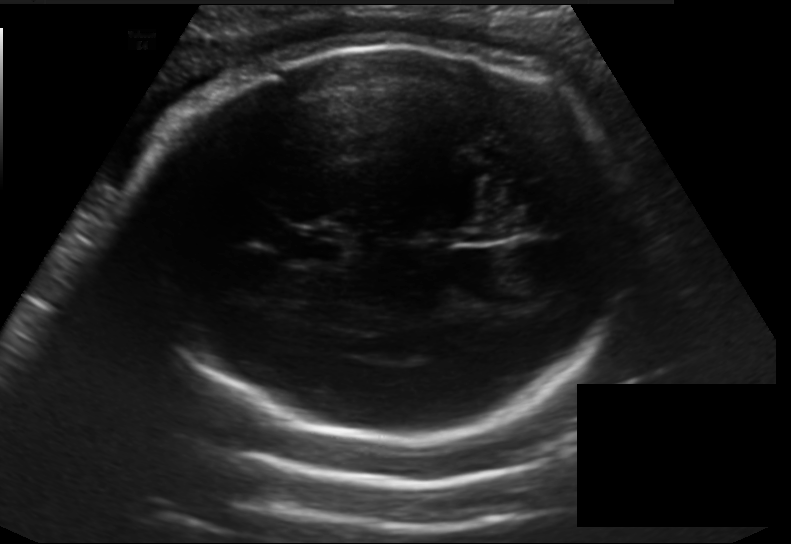
Estimate the fetal head circumference from this 2D ultrasound. Image width: 156.8 mm.

Head circumference: 292.4 mm.